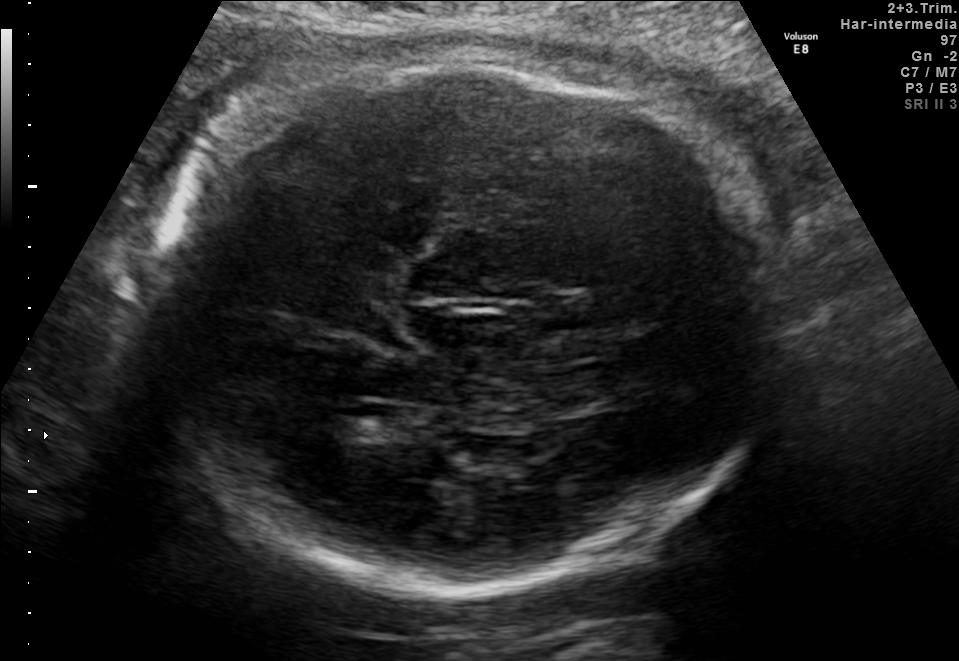
Fetal brain, trans-thalamic plane. Where is the lateral ventricle?

Lateral ventricle bounding box: [335,400,416,440]